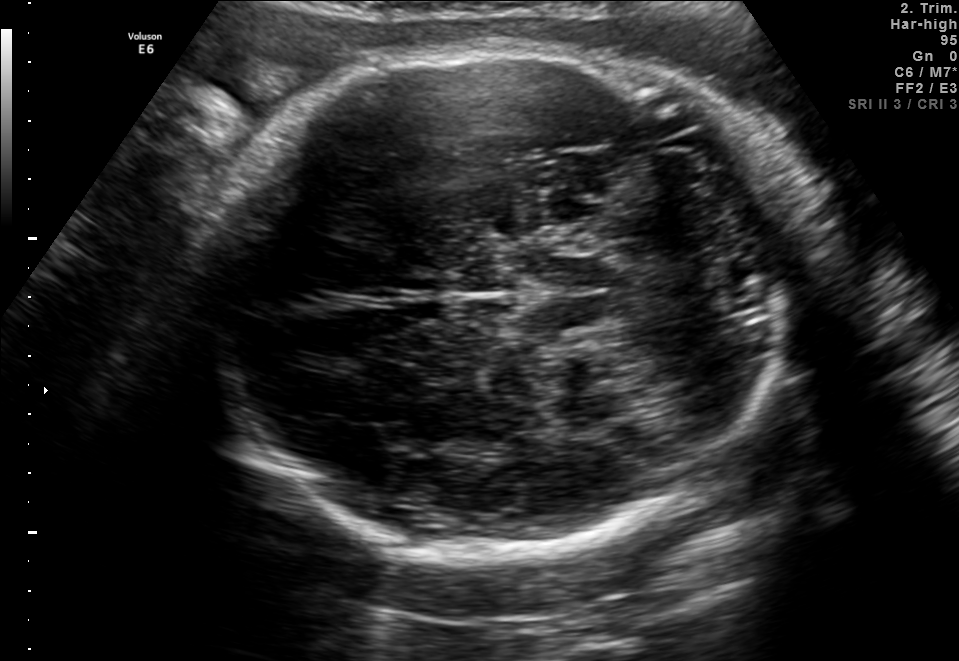
This is a 2D ultrasound frame. Does it show fetal abdomen, fetal brain, fetal femur, fetal thorax, maternal cervix, or other? If it's fetal brain and one of the three standard brain planes (trans-thalamic, trans-cerebellum, trans-ventricular), name which.

Fetal brain (trans-thalamic plane)